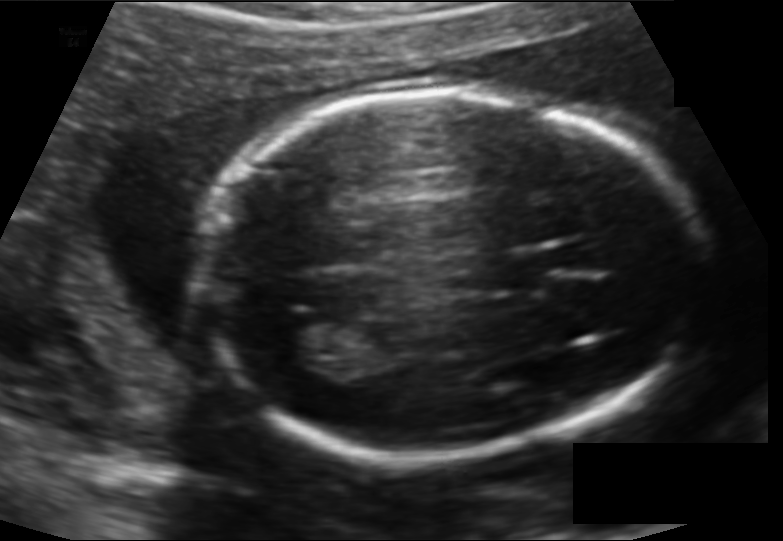
In this fetal head ultrasound, give the bounding box of the cavum septum pellucidum. Image width: 100.2 mm.

[483,251,545,292]